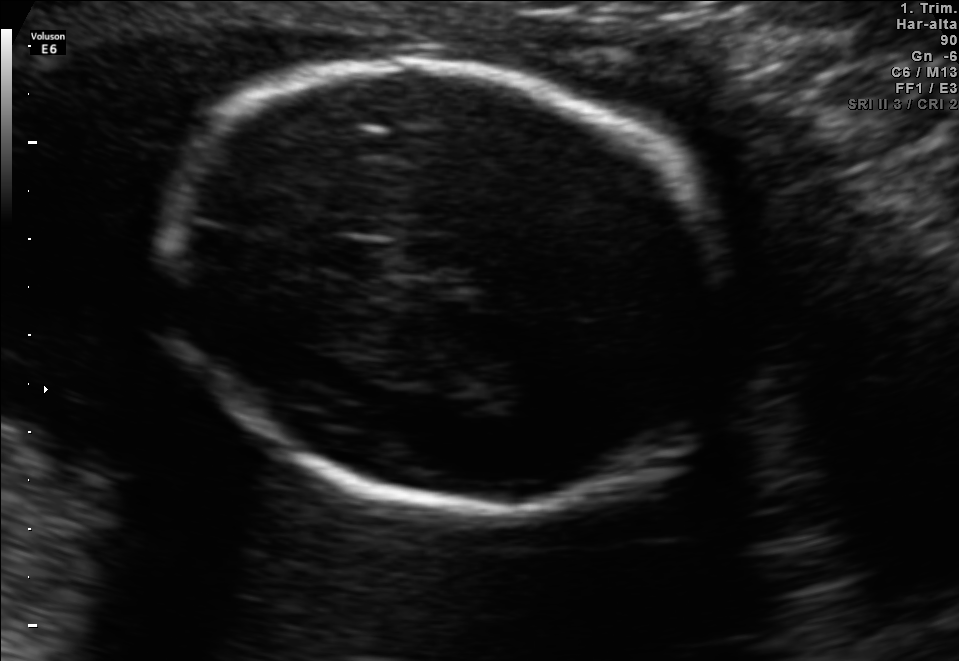
Fetal brain, trans-thalamic plane. Where is the fetal head?

Head bounding box: [164,60,727,515]